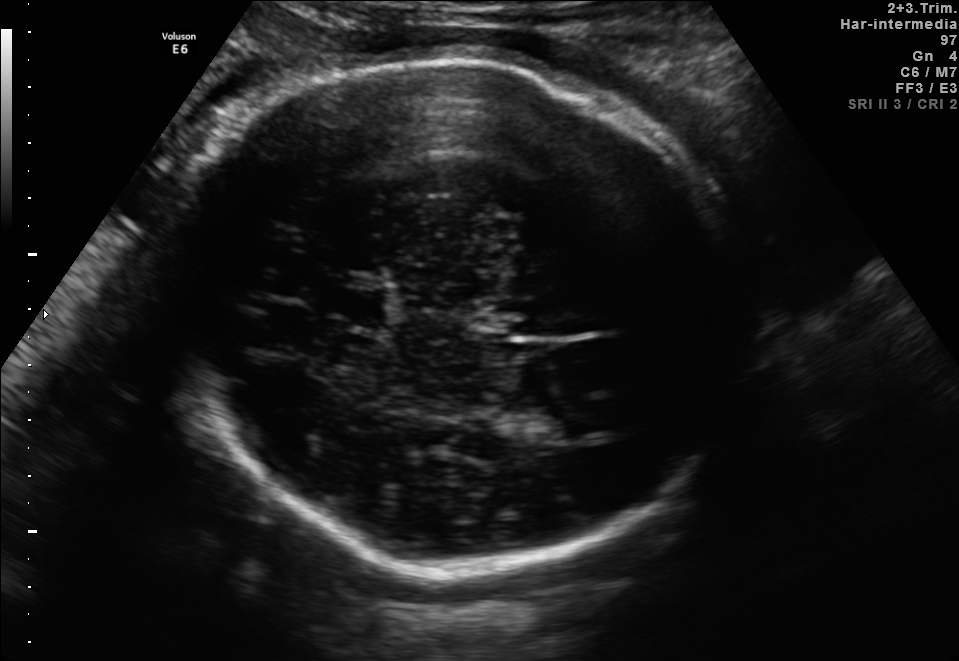
Fetal brain, trans-thalamic plane. Locate the cavum septum pellucidum.

CSP: [337,286,387,330]